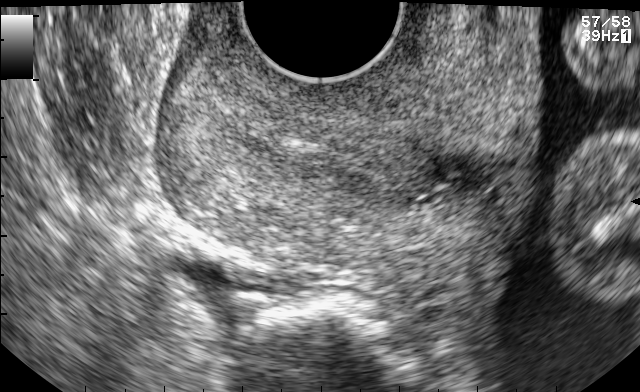
Classify this ultrasound image as one of these — fetal abdomen, fetal brain, fetal femur, fetal thorax, maternal cervix, or other. If it's fetal brain and one of the three standard brain planes (trans-thalamic, trans-cerebellum, trans-ventricular), name which.

Maternal cervix